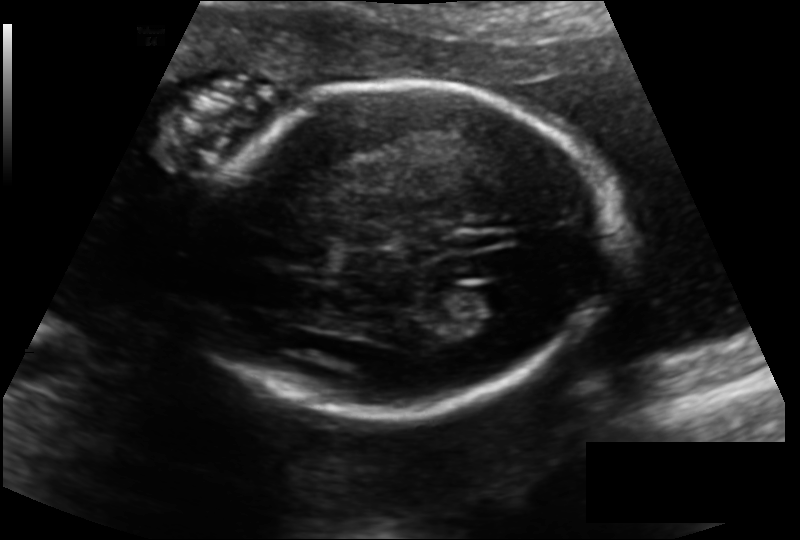
Fetal head ultrasound. Image width: 115.4 mm. Locate the lateral ventricle.

Lateral ventricle: [454,279,522,323]